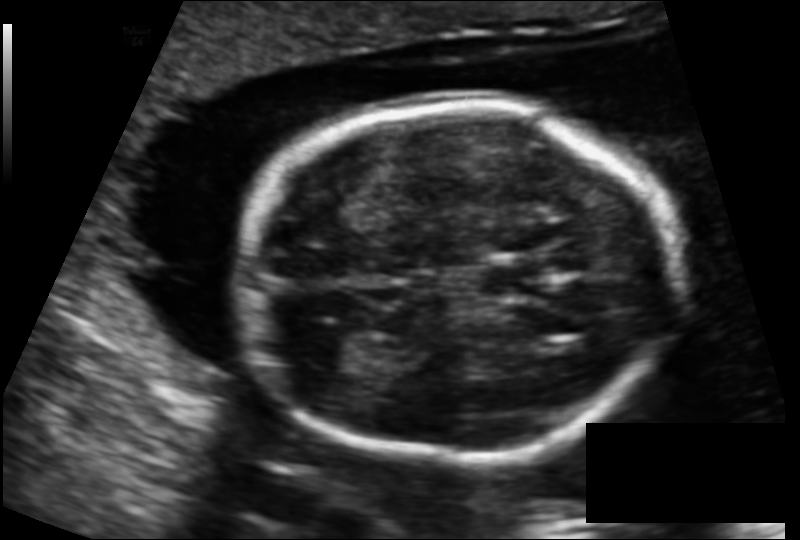
Fetal head ultrasound. Image width: 104.4 mm. Where is the fetal head?

Head bounding box: [239,103,679,465]